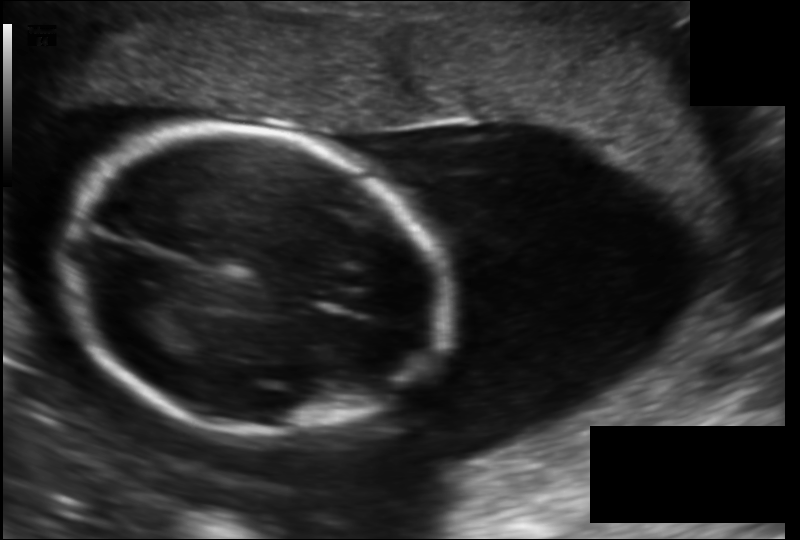
Fetal head ultrasound. Image width: 124.6 mm. Where is the fetal head?

Head bounding box: [66,129,442,434]